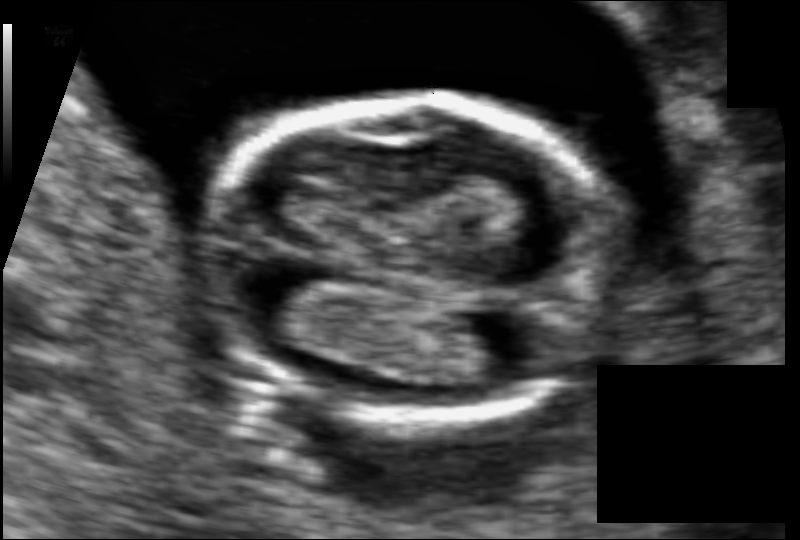
Estimate the fetal head circumference from this 2D ultrasound. Image width: 59.9 mm.

Head circumference: 88.8 mm.